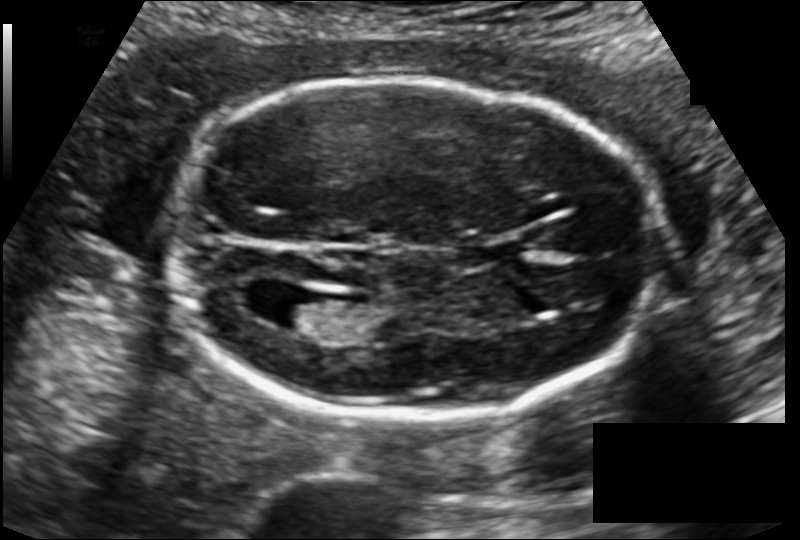
Fetal head ultrasound. Image width: 103.4 mm. Where is the cavum septum pellucidum?

CSP bounding box: [462,231,528,271]